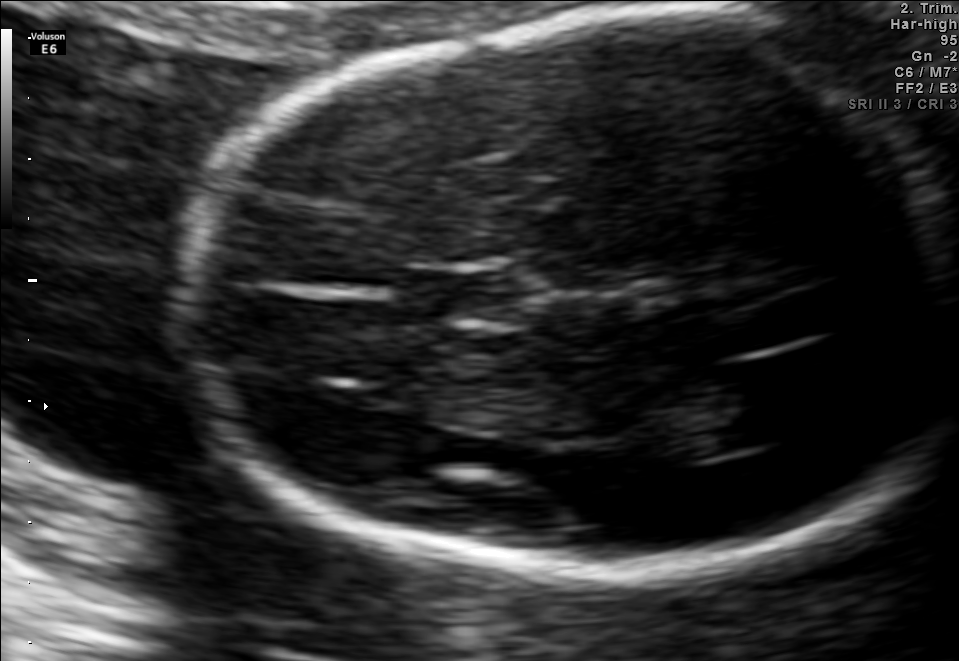
In this fetal brain, trans-thalamic plane, give the bounding box of the cavum septum pellucidum.

[404,274,517,320]